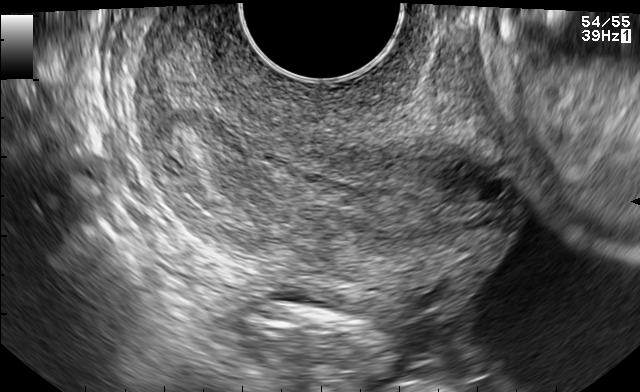
This is a 2D ultrasound frame. Does it show fetal abdomen, fetal brain, fetal femur, fetal thorax, maternal cervix, or other? If it's fetal brain and one of the three standard brain planes (trans-thalamic, trans-cerebellum, trans-ventricular), name which.

Maternal cervix